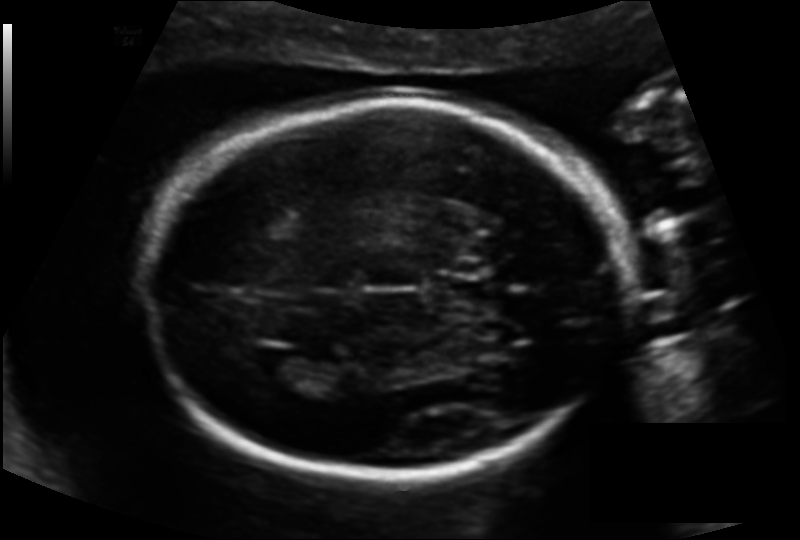
Measure the fetal head circumference shown in this ultrasound image. Image width: 107.7 mm.

Head circumference: 186.8 mm.